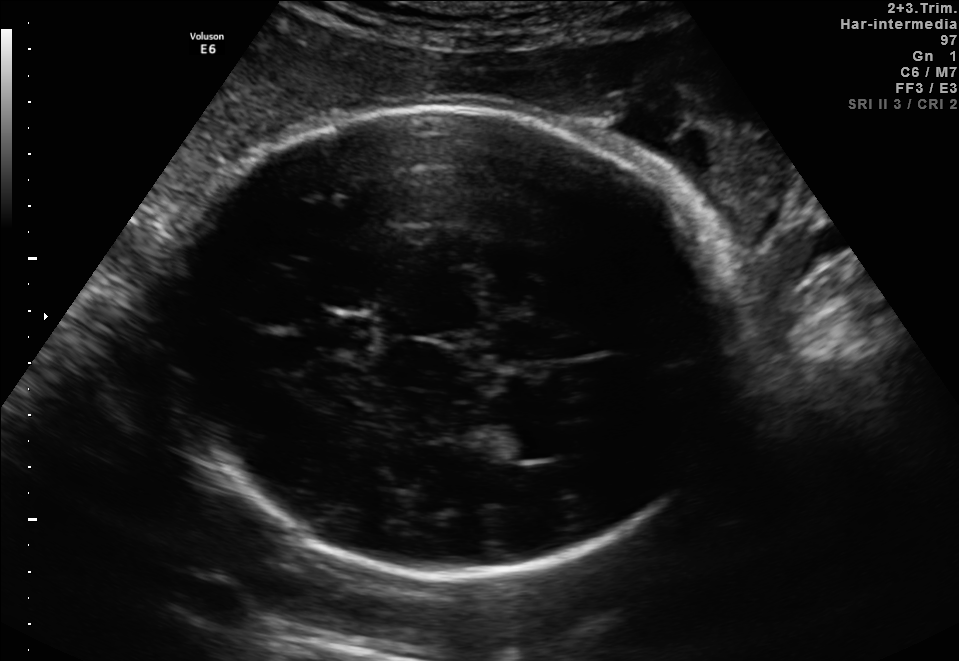
In this fetal brain, trans-thalamic plane, give bounding boxes for the head outline, cavum septum pellucidum (CSP), and lateral ventricle (LV), where visible.

Head: [159,101,738,576]
CSP: [315,314,374,349]
Lateral ventricle: [471,416,571,465]